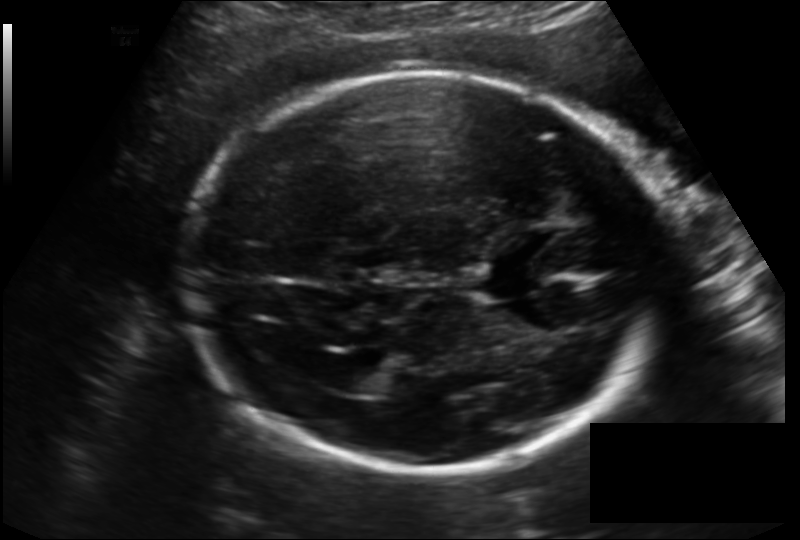
What is the fetal head circumference? Image width is 133.1 mm.

234.9 mm